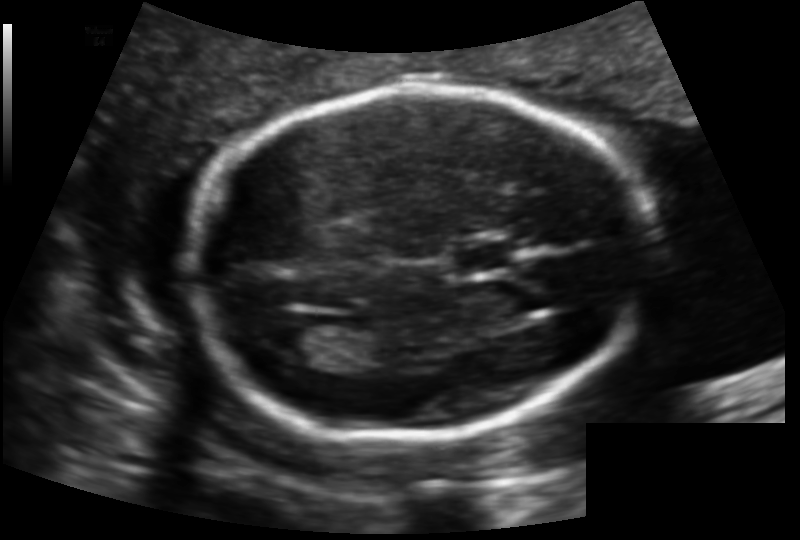
Fetal head ultrasound. Image width: 103.4 mm. Locate the cavum septum pellucidum.

CSP: [450,239,514,277]